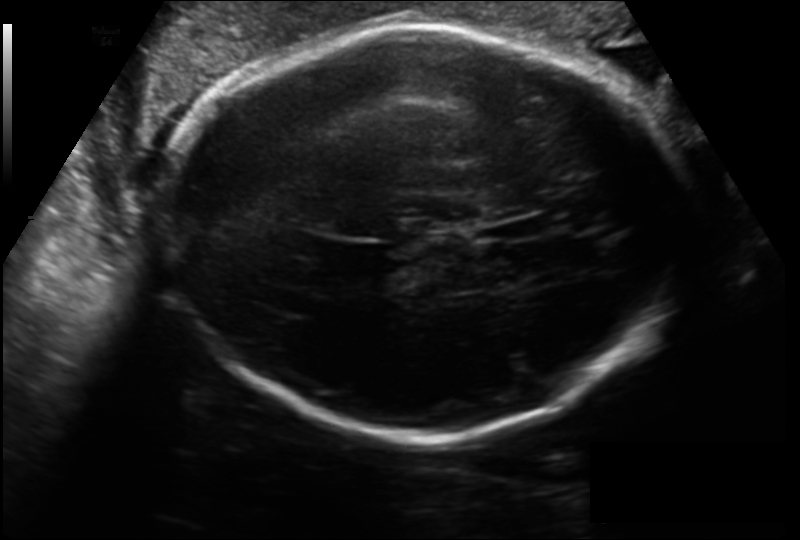
From this fetal ultrasound, estimate the head circumference (image width 158.9 mm).

Head circumference: 298.6 mm.